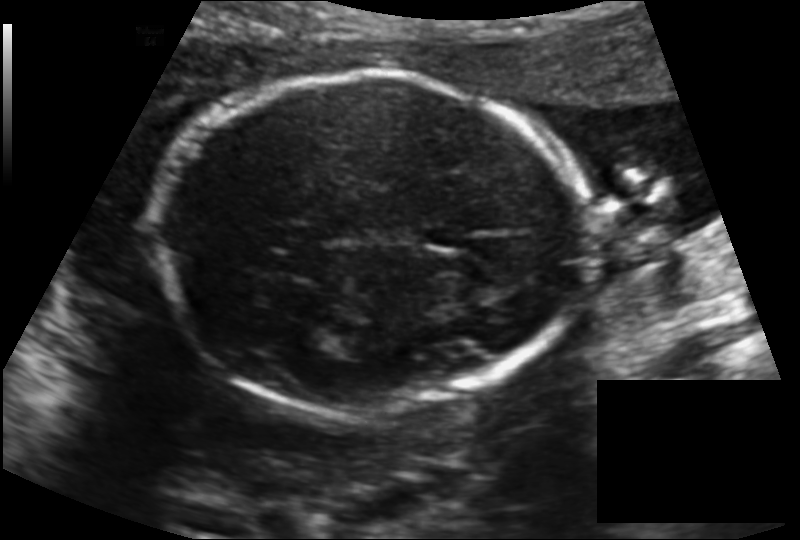
Measure the fetal head circumference shown in this ultrasound image. Image width: 116.2 mm.

Head circumference: 182.3 mm.